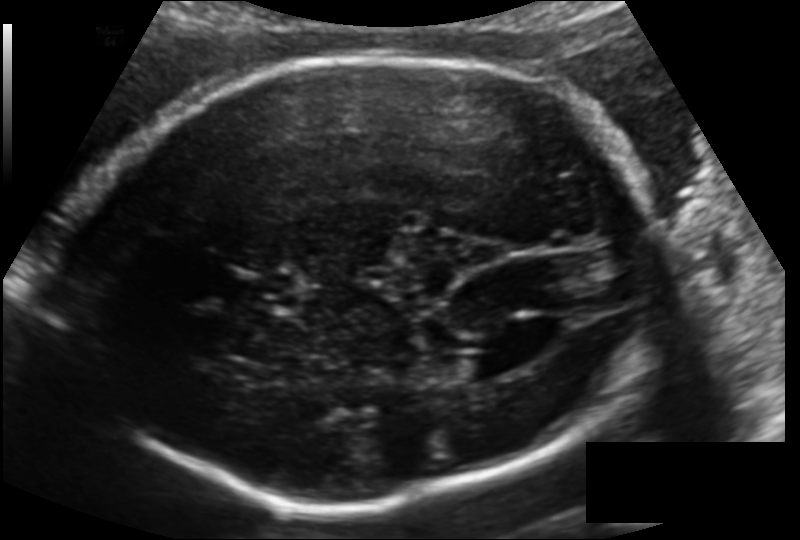
From this fetal ultrasound, estimate the head circumference (image width 118.6 mm).

Head circumference: 247.8 mm.